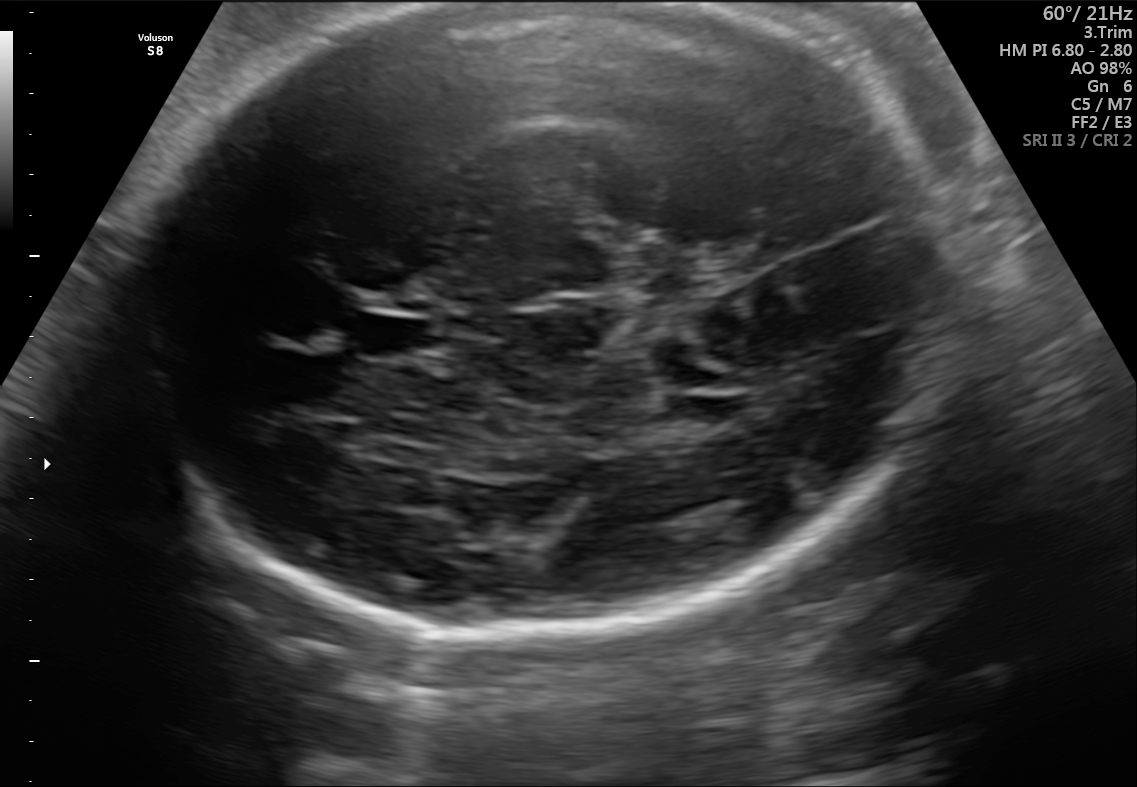
Fetal brain, trans-thalamic plane. Where is the cavum septum pellucidum?

CSP bounding box: [357,314,432,360]